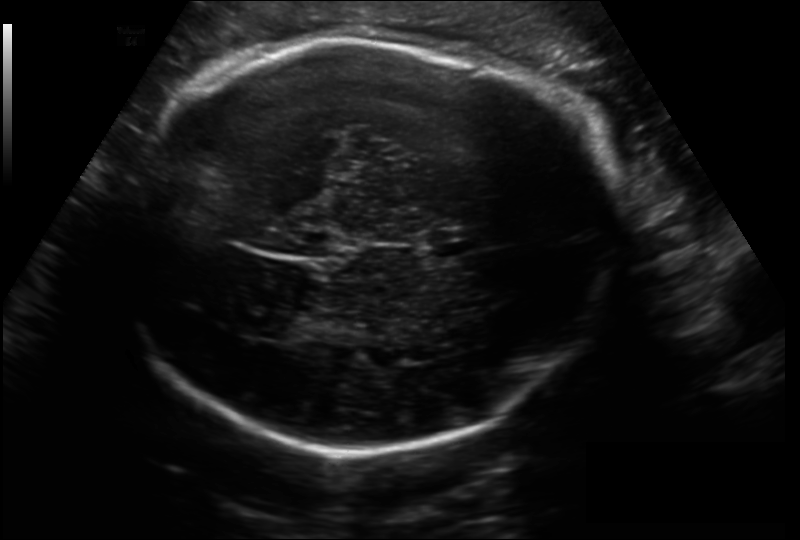
Fetal head ultrasound. Image width: 164.9 mm. Locate the fetal head.

Head: [109,40,619,453]